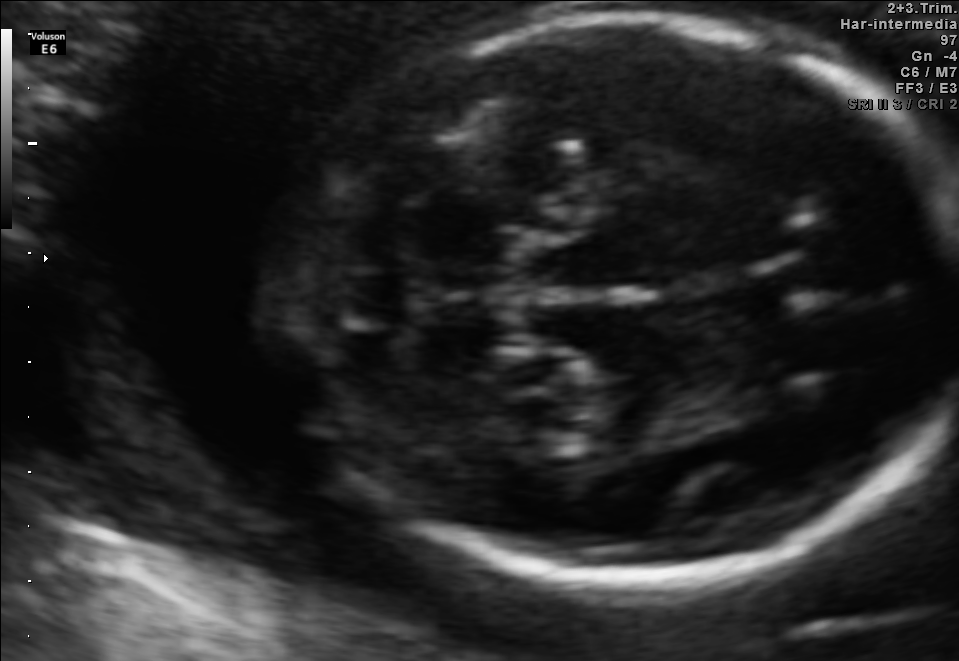
Fetal brain, trans-cerebellum plane. Locate the fetal head.

Head: [284,14,957,581]